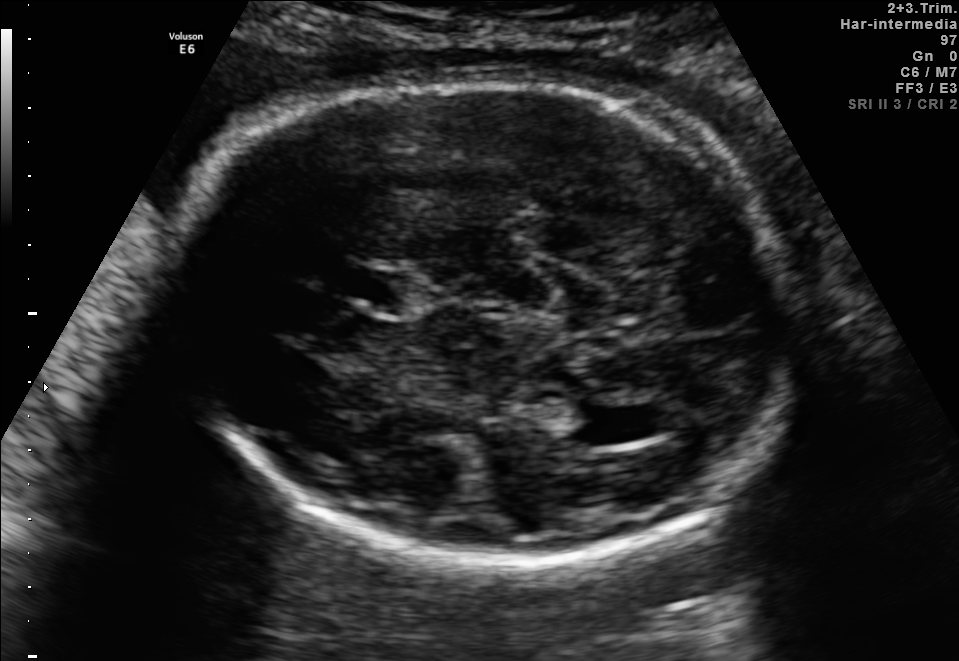
Fetal brain, trans-ventricular plane. Locate the fetal head.

Head: [159,71,814,570]